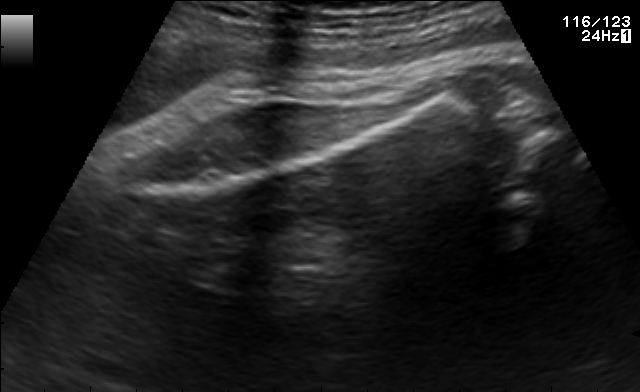
Which standard ultrasound plane is shown: fetal abdomen, fetal brain, fetal femur, fetal thorax, maternal cervix, or other? If it's fetal brain and one of the three standard brain planes (trans-thalamic, trans-cerebellum, trans-ventricular), name which.

Fetal femur